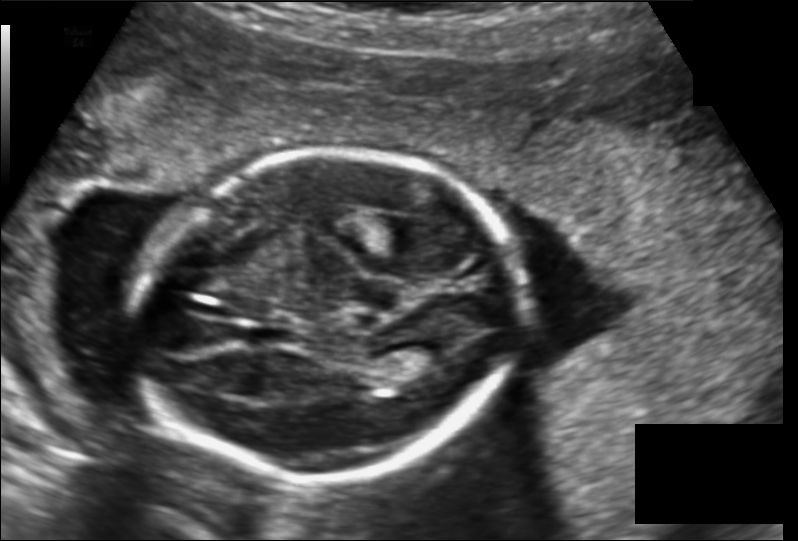
Measure the fetal head circumference shown in this ultrasound image. Image width: 118.8 mm.

Head circumference: 173.3 mm.